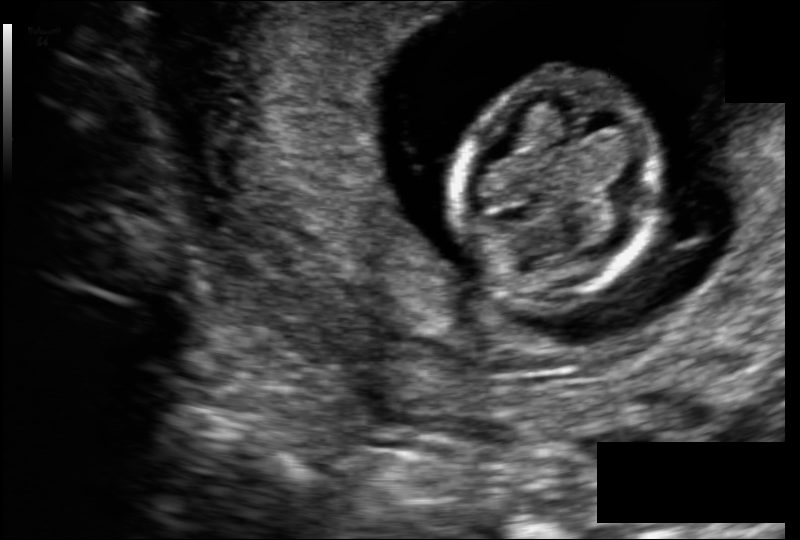
In this fetal head ultrasound, give the bounding box of the fetal head. Image width: 87.2 mm.

[451,74,662,301]